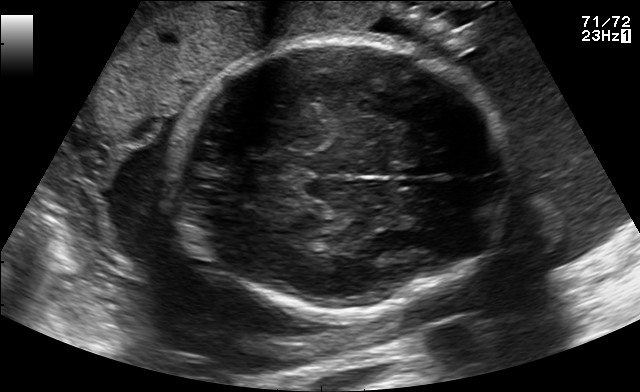
Fetal brain, trans-thalamic plane. Where is the fetal head?

Head bounding box: [174,41,509,313]